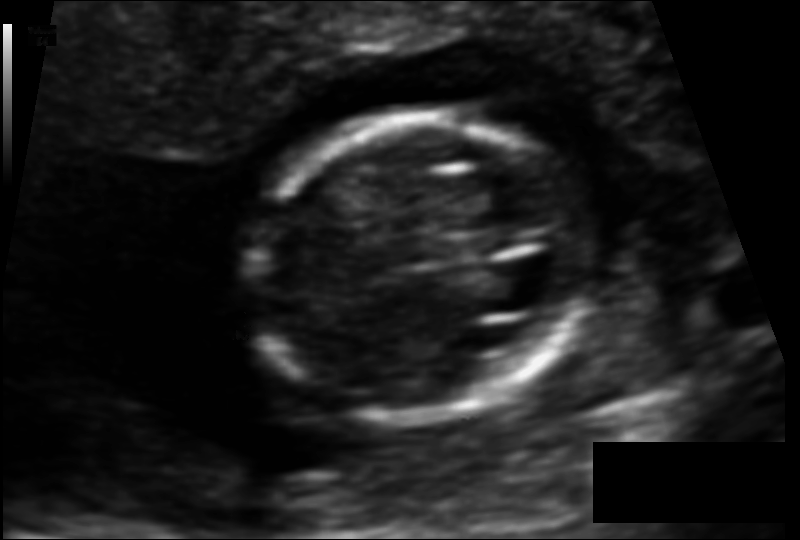
Fetal head ultrasound. Image width: 73.5 mm. Locate the fetal head and, if visible, the cavum septum pellucidum (CSP) and lateral ventricle (LV). Give bounding boxes as [x1,y1,x2,y2].

Head: [244,114,592,422]